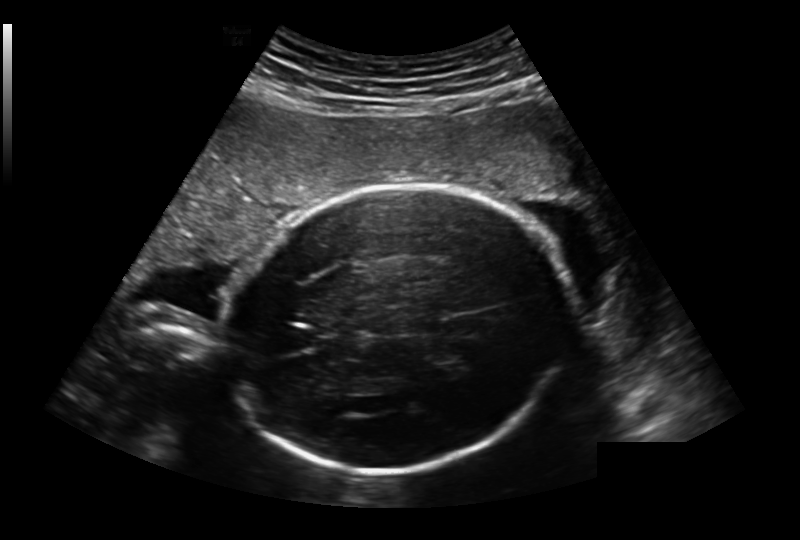
In this fetal head ultrasound, give bounding boxes for the head outline, cavum septum pellucidum (CSP), and lateral ventricle (LV), where visible. Image width: 188.6 mm.

Head: [227,184,571,472]